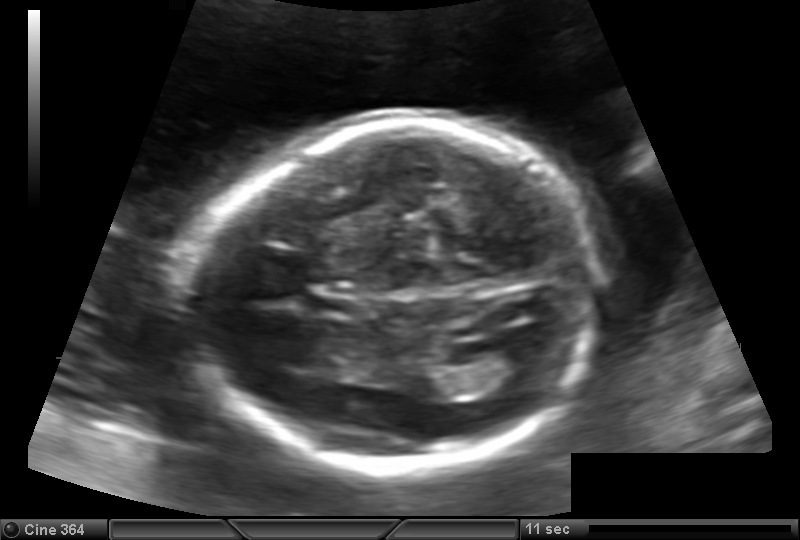
Estimate the fetal head circumference from this 2D ultrasound. Image width: 115.2 mm.

Head circumference: 178.3 mm.